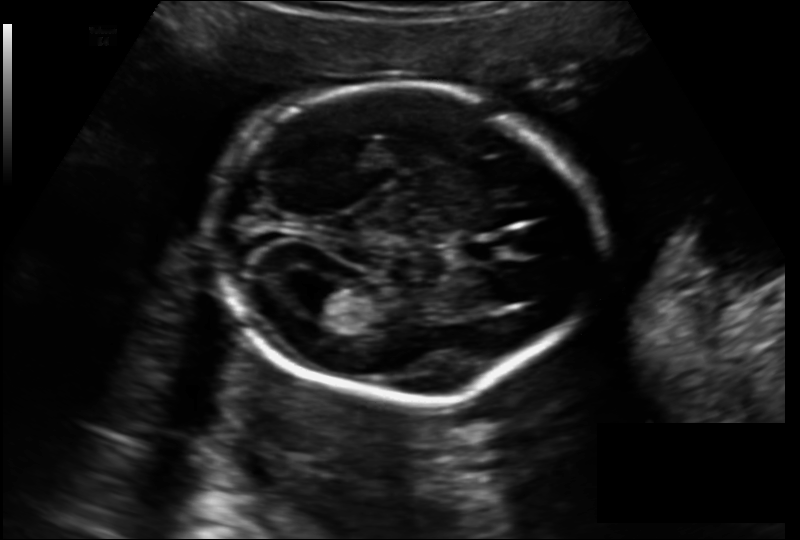
In this fetal head ultrasound, give bounding boxes for the head outline, cavum septum pellucidum (CSP), and lateral ventricle (LV), where visible. Image width: 125.9 mm.

Head: [208,87,592,403]
CSP: [461,237,505,264]
Lateral ventricle: [280,264,355,329]